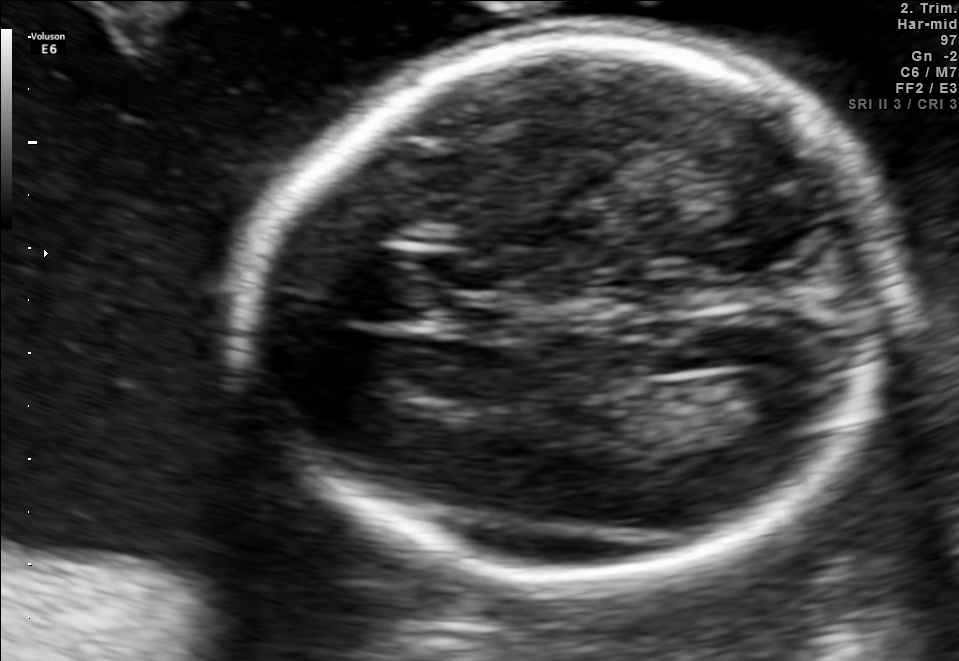
In this fetal brain, trans-ventricular plane, give the bounding box of the fetal head.

[220,21,921,594]